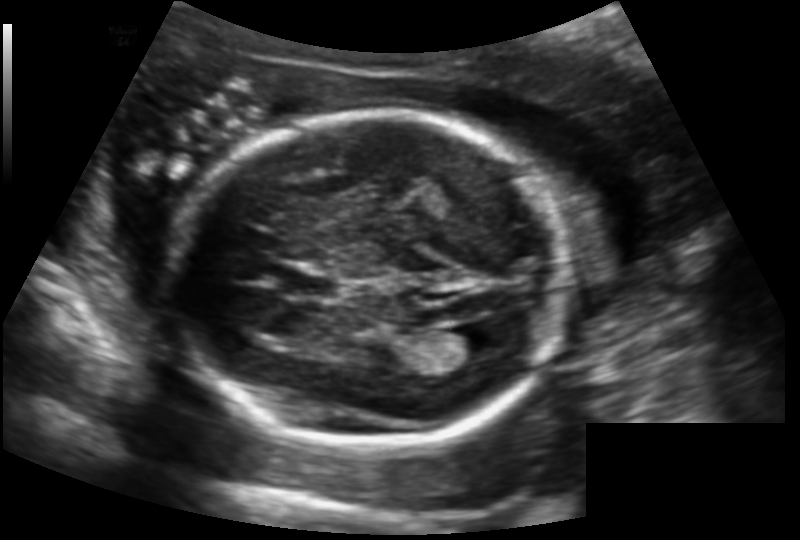
Estimate the fetal head circumference from this 2D ultrasound.

Head circumference: 174.8 mm (image width 117.4 mm).